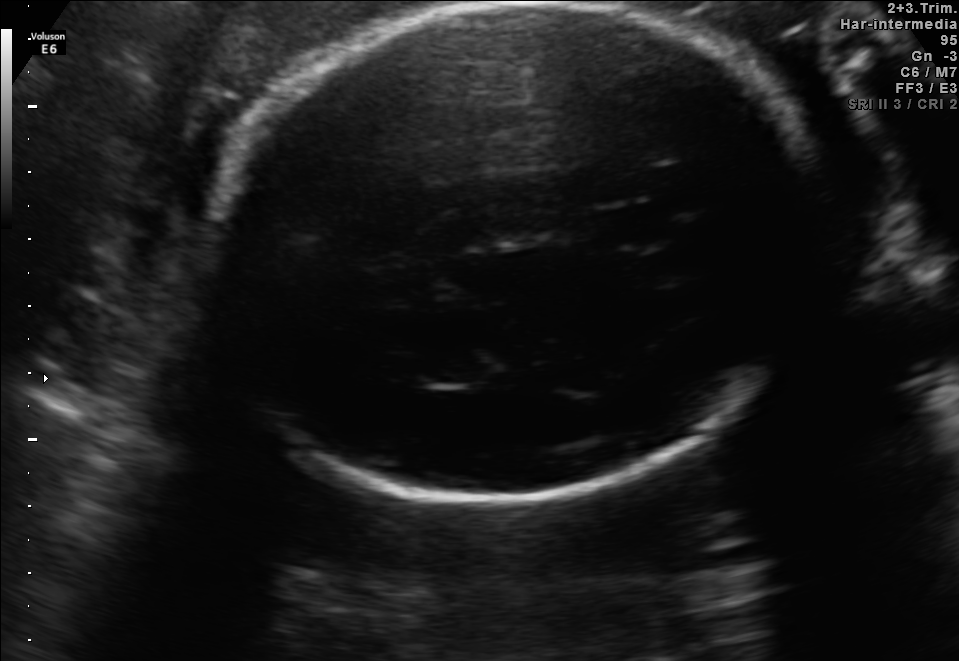
In this fetal brain, trans-thalamic plane, give bounding boxes for the head outline, cavum septum pellucidum (CSP), and lateral ventricle (LV), where visible.

Head: [207,3,824,502]
CSP: [589,202,663,249]
Lateral ventricle: [407,349,483,384]